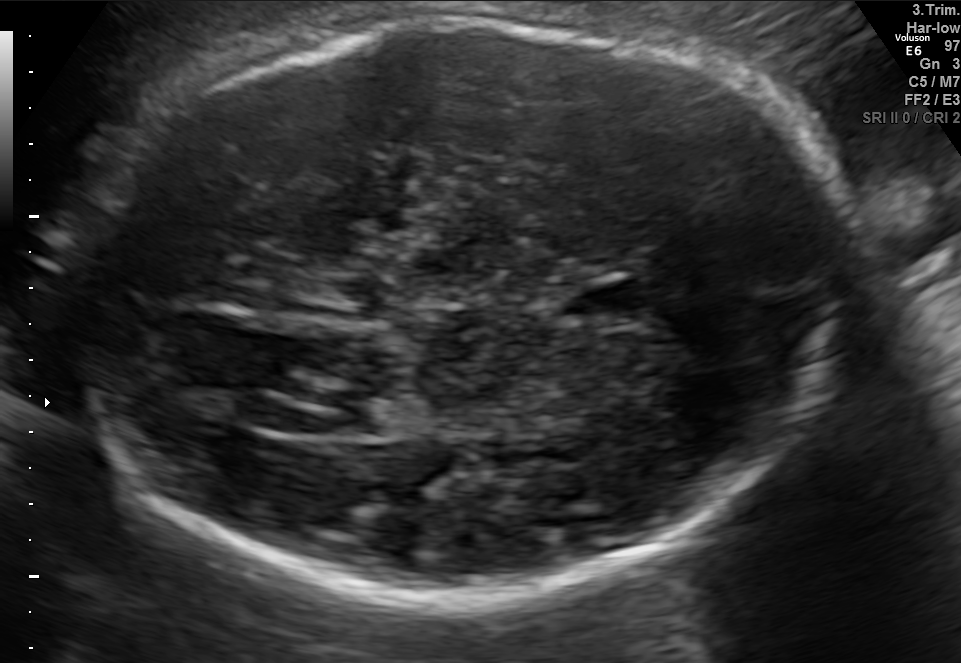
Fetal brain, trans-ventricular plane. Where is the fetal head?

Head bounding box: [54,11,867,618]